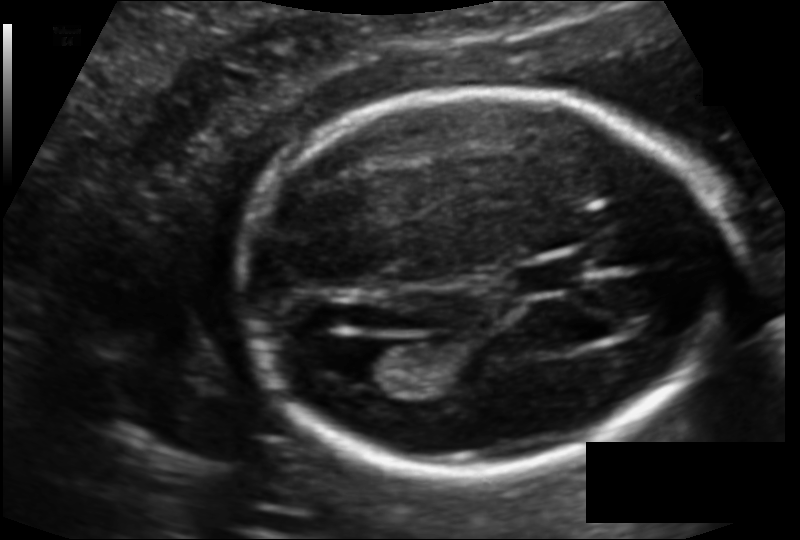
Measure the fetal head circumference shown in this ultrasound image. Image width: 96.9 mm.

Head circumference: 169.5 mm.